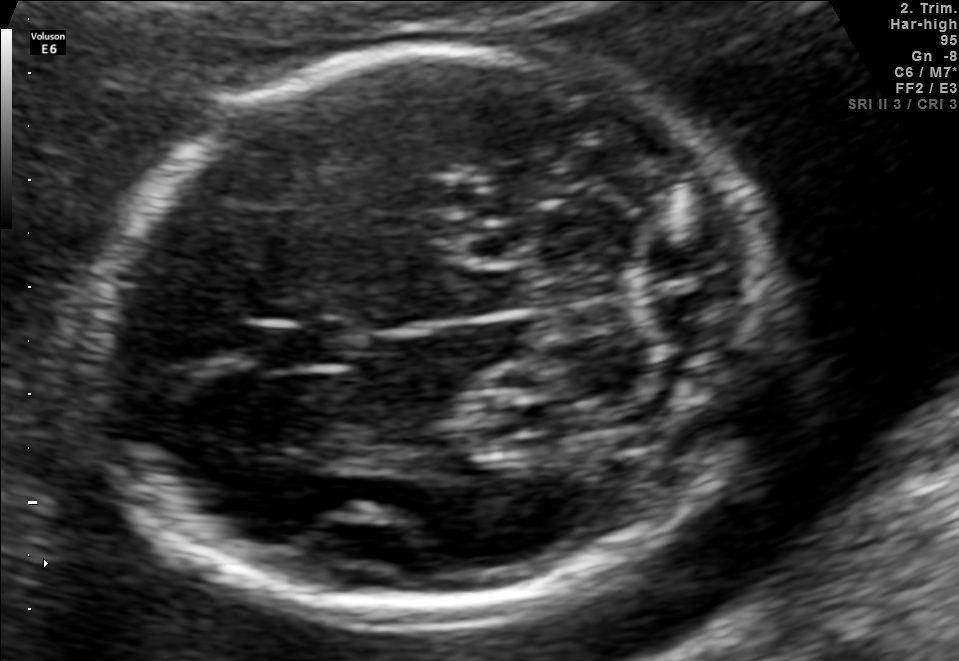
In this fetal brain, trans-cerebellum plane, give bounding boxes for the head outline, cavum septum pellucidum (CSP), and lateral ventricle (LV), where visible.

Head: [94,45,765,618]
CSP: [253,320,354,370]